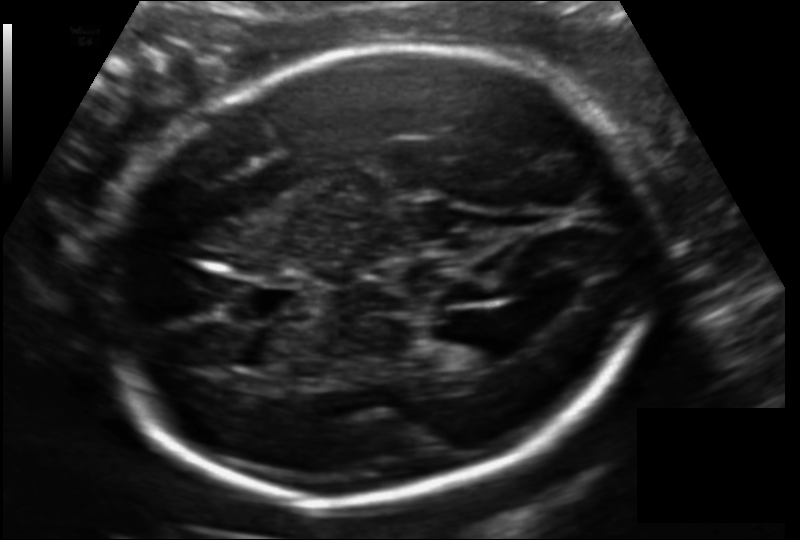
Fetal head ultrasound. Image width: 111.6 mm. Locate the lateral ventricle.

Lateral ventricle: [435,327,504,377]